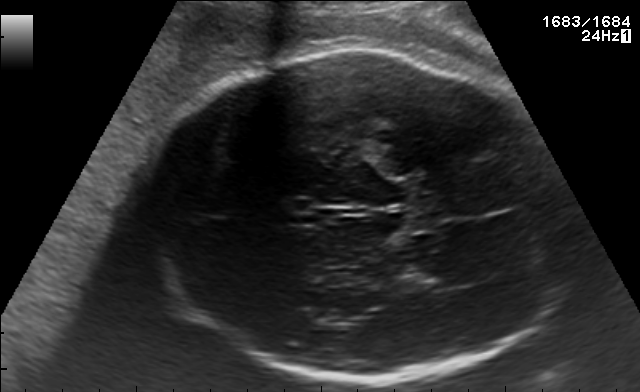
Fetal brain, trans-thalamic plane. Give [x1,y1,x2,y2] bounding boxes for each visible structure among: fetal head, CSP, LV.

Head: [136,47,564,382]